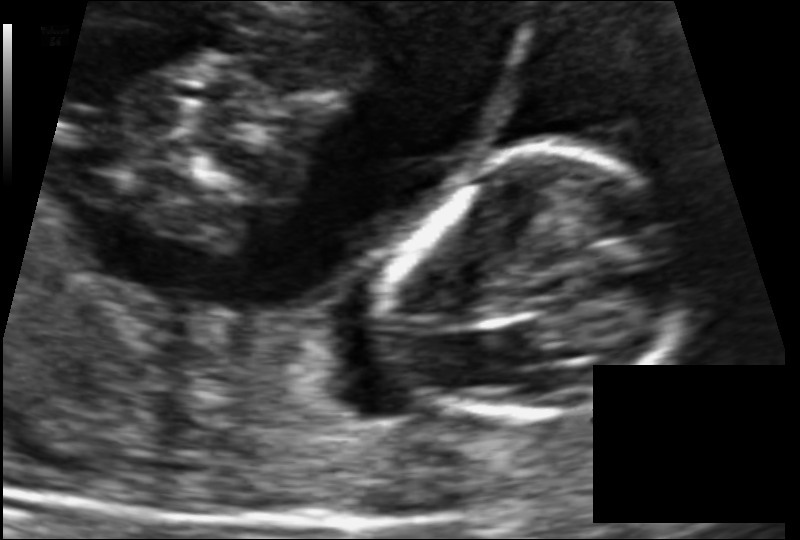
Measure the fetal head circumference shown in this ultrasound image. Image width: 69.1 mm.

Head circumference: 81.1 mm.